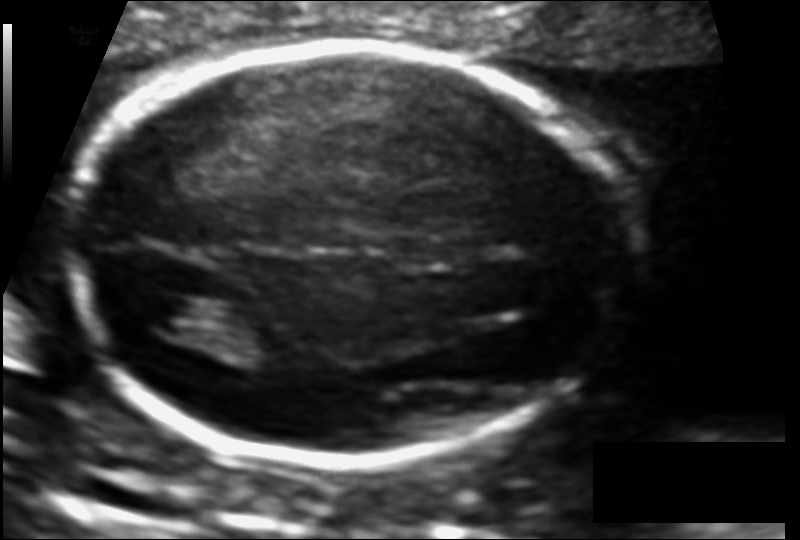
Fetal head ultrasound. Image width: 88.9 mm. Where is the lateral ventricle?

Lateral ventricle bounding box: [128,282,214,346]